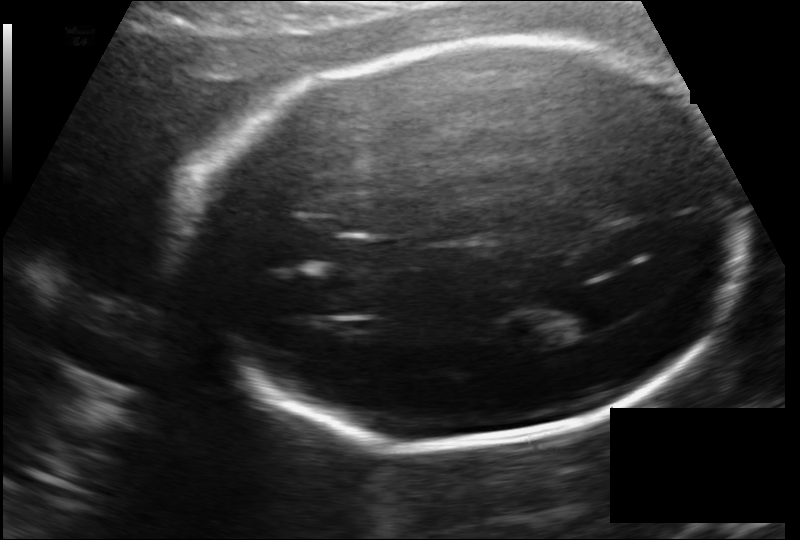
What is the fetal head circumference? Image width is 112.6 mm.

225.8 mm